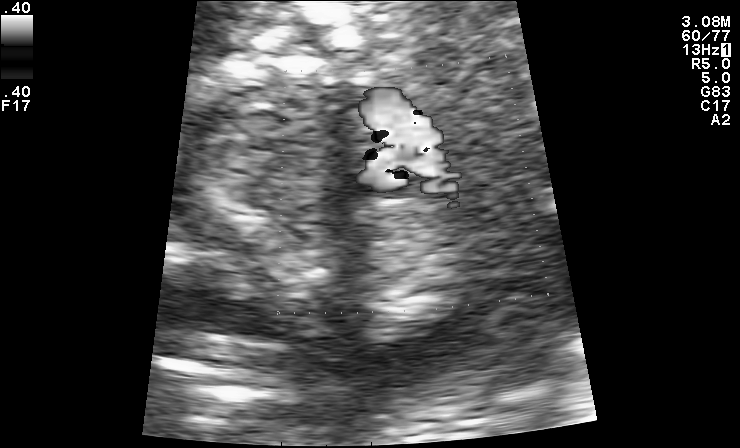
Which standard ultrasound plane is shown: fetal abdomen, fetal brain, fetal femur, fetal thorax, maternal cervix, or other? If it's fetal brain and one of the three standard brain planes (trans-thalamic, trans-cerebellum, trans-ventricular), name which.

Other